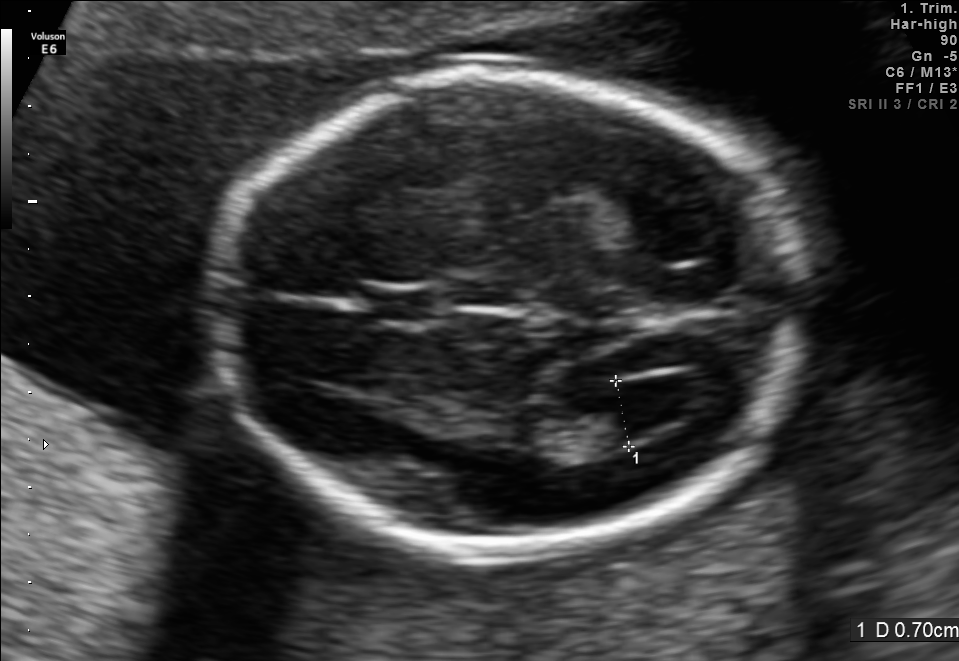
Fetal brain, trans-ventricular plane. Where is the fetal head?

Head bounding box: [197,56,830,569]